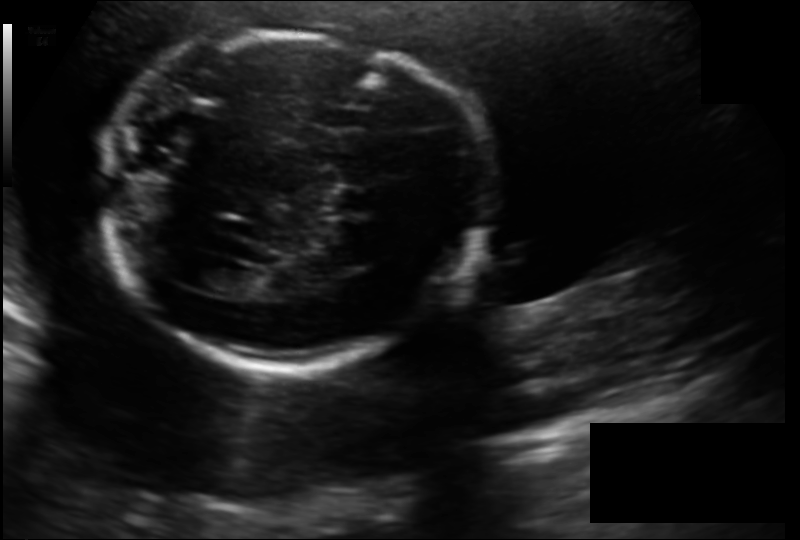
From this fetal ultrasound, estimate the head circumference (image width 126.7 mm).

Head circumference: 187.8 mm.